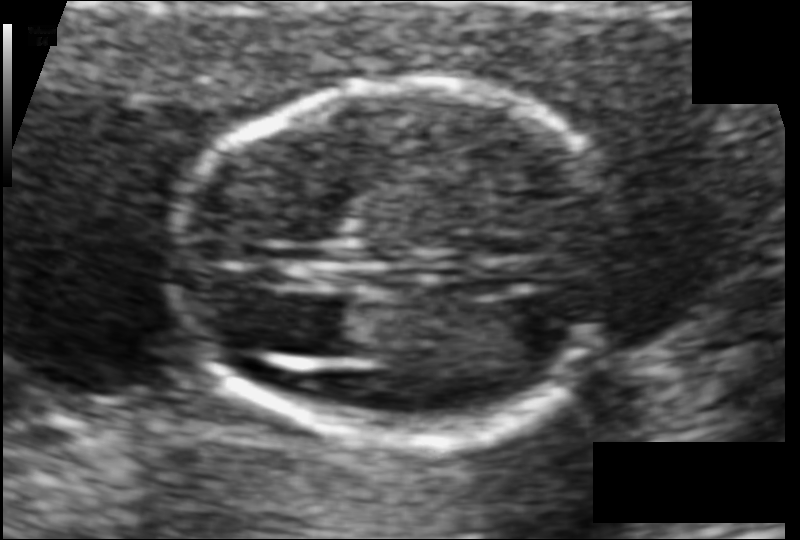
What is the fetal head circumference? Image width is 61.4 mm.

100.7 mm